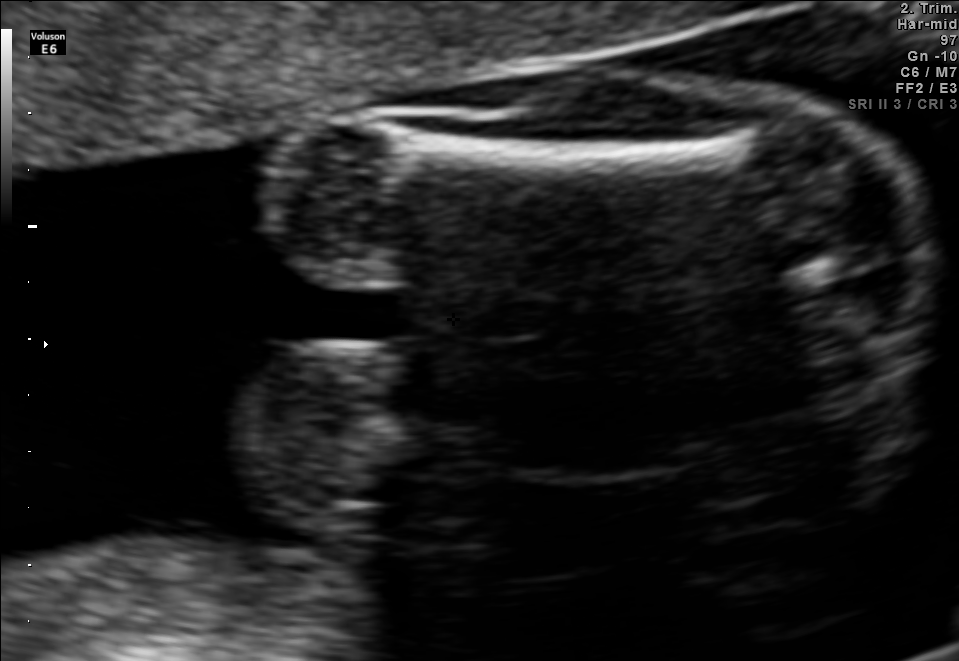
Identify the standard plane in this ultrasound image: fetal abdomen, fetal brain, fetal femur, fetal thorax, maternal cervix, or other. If it's fetal brain and one of the three standard brain planes (trans-thalamic, trans-cerebellum, trans-ventricular), name which.

Fetal femur